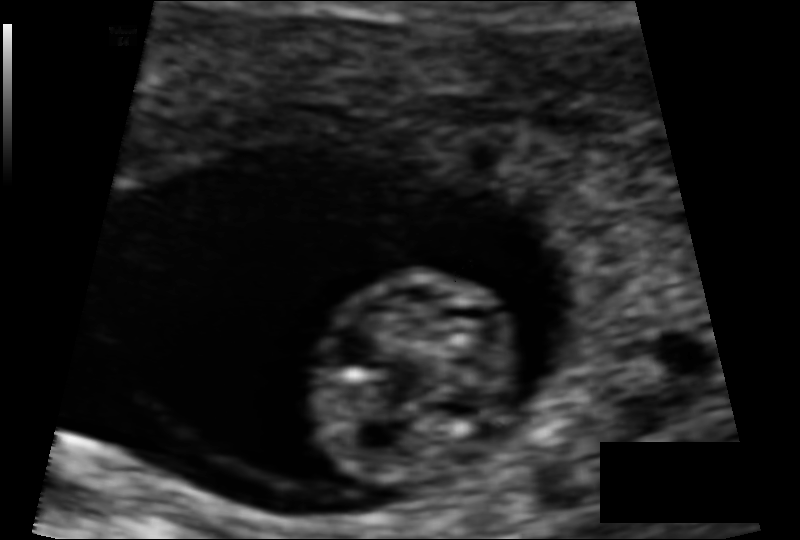
Fetal head ultrasound. Image width: 55.3 mm. Where is the fetal head?

Head bounding box: [310,269,523,485]